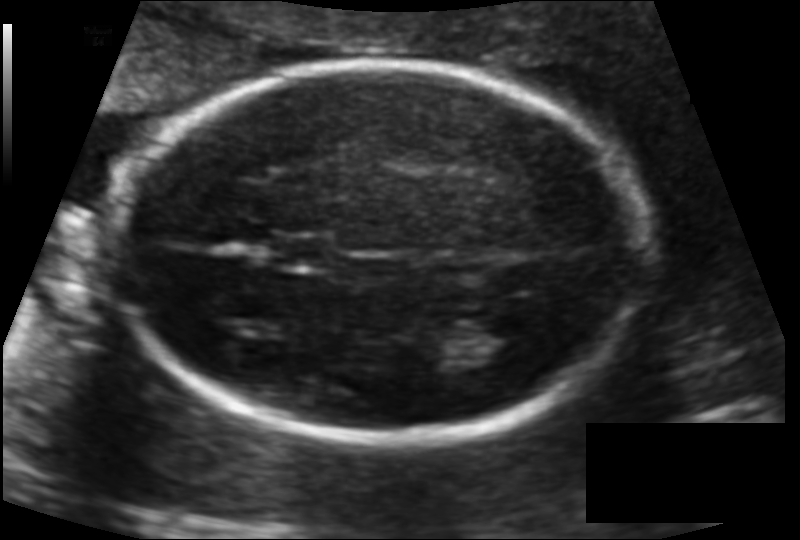
Fetal head ultrasound. Image width: 91.7 mm. Locate the fetal head.

Head: [114,60,644,444]